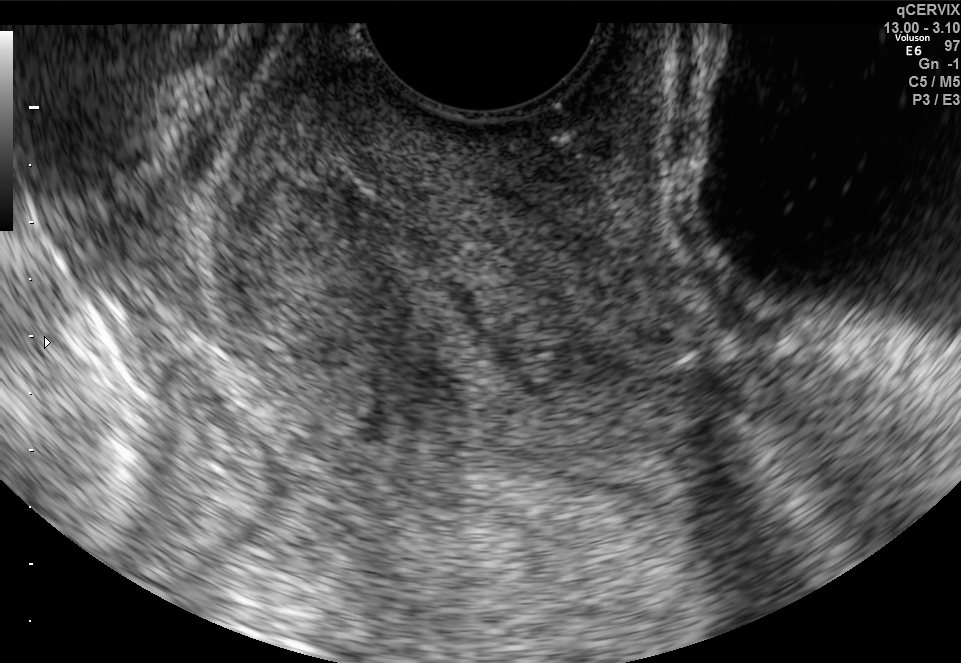
Which standard ultrasound plane is shown: fetal abdomen, fetal brain, fetal femur, fetal thorax, maternal cervix, or other? If it's fetal brain and one of the three standard brain planes (trans-thalamic, trans-cerebellum, trans-ventricular), name which.

Maternal cervix